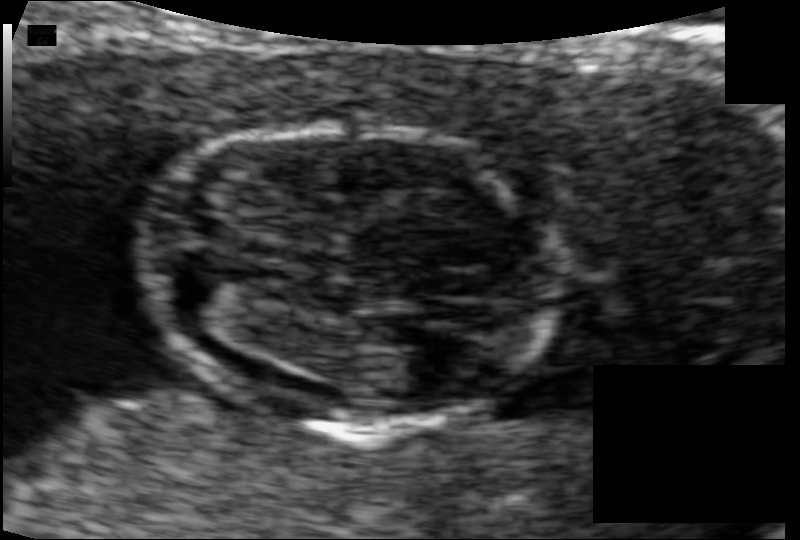
In this fetal head ultrasound, give the bounding box of the fetal head. Image width: 52.6 mm.

[144,128,551,428]